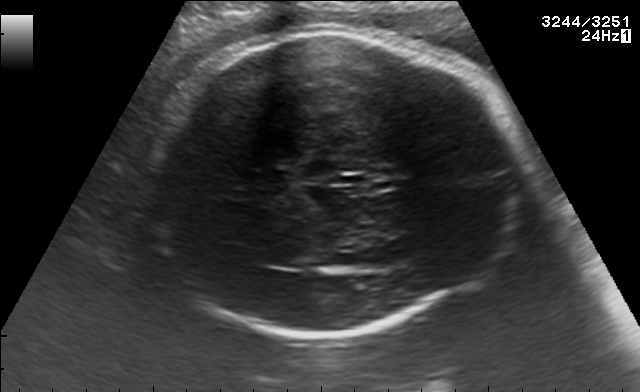
Fetal brain, trans-thalamic plane. Locate the fetal head and, if visible, the cavum septum pellucidum (CSP) and lateral ventricle (LV). Give bounding boxes as [x1,y1,x2,y2].

Head: [143,34,514,334]